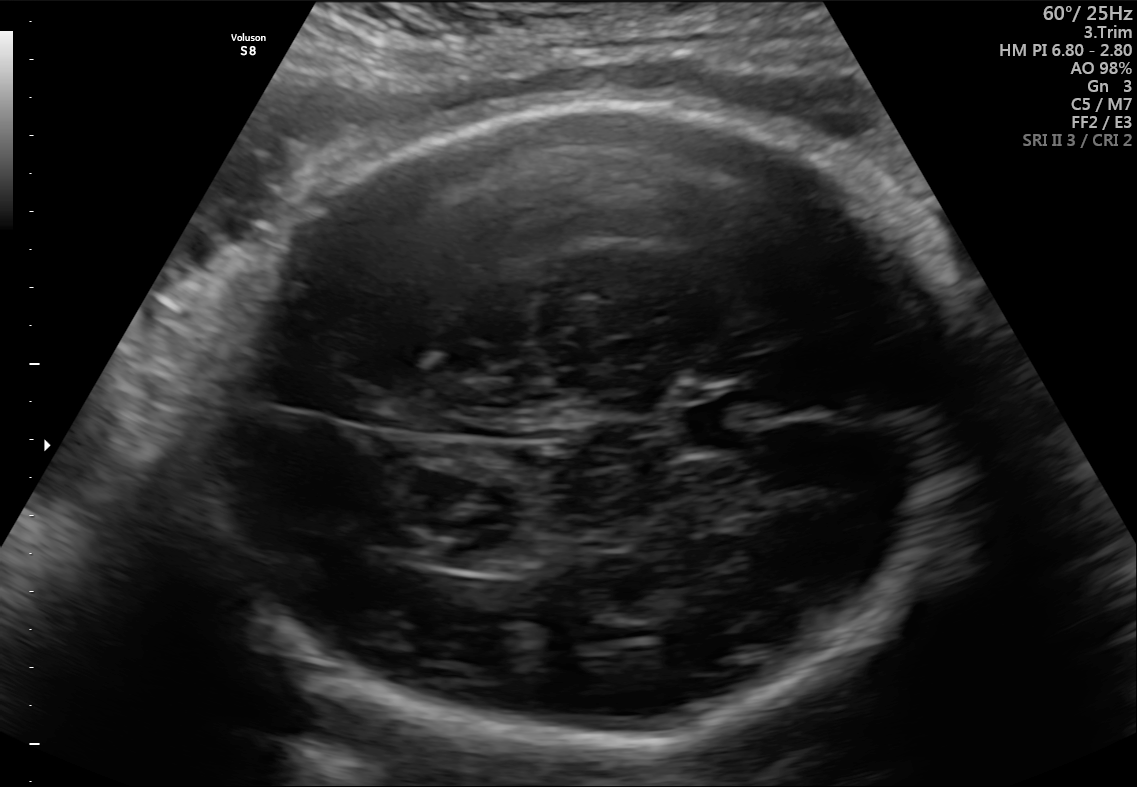
In this fetal brain, trans-thalamic plane, give bounding boxes for the head outline, cavum septum pellucidum (CSP), and lateral ventricle (LV), where visible.

Head: [183,102,964,756]
CSP: [678,394,761,455]
Lateral ventricle: [426,540,515,575]